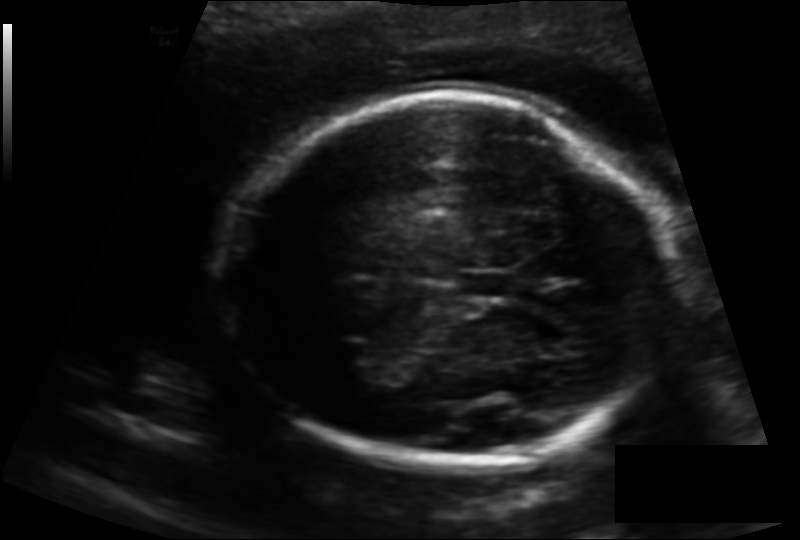
In this fetal head ultrasound, give the bounding box of the cavum septum pellucidum. Image width: 112.7 mm.

[461,270,515,299]